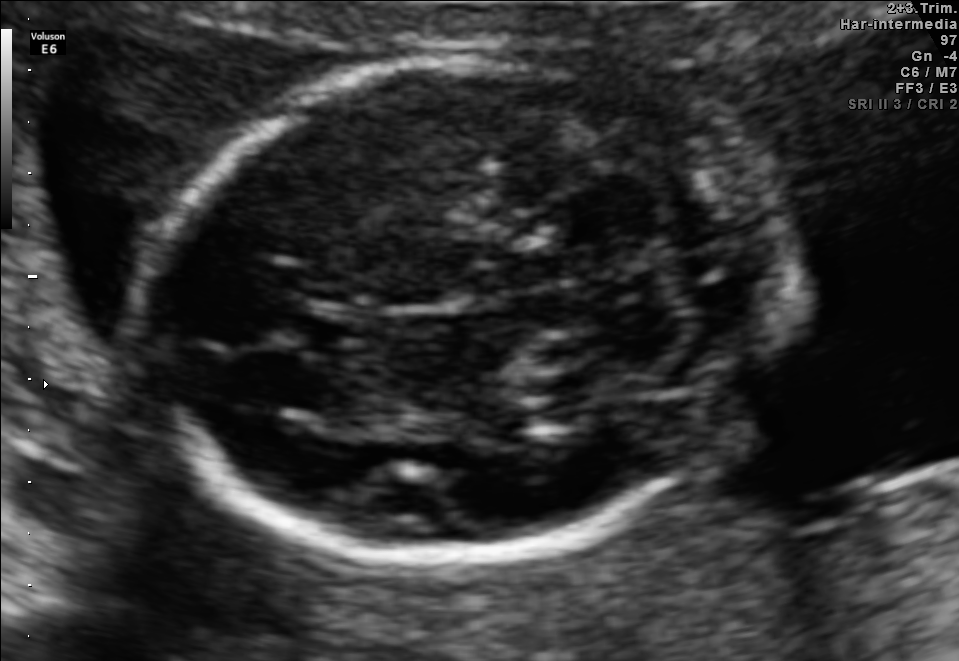
Fetal brain, trans-cerebellum plane. Where is the cavum septum pellucidum?

CSP bounding box: [284,304,374,365]